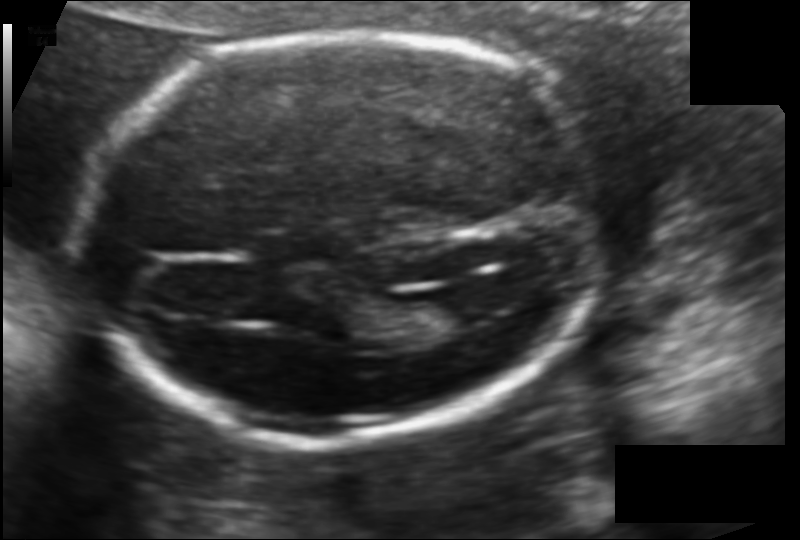
From this fetal ultrasound, estimate the head circumference (image width 94.7 mm).

Head circumference: 180.8 mm.